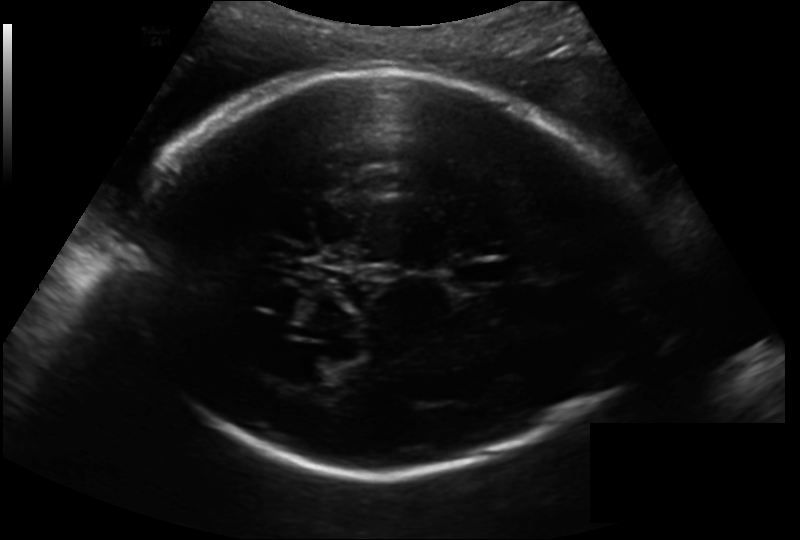
Fetal head ultrasound. Image width: 154.5 mm. Locate the cavum septum pellucidum.

CSP: [447,256,510,291]